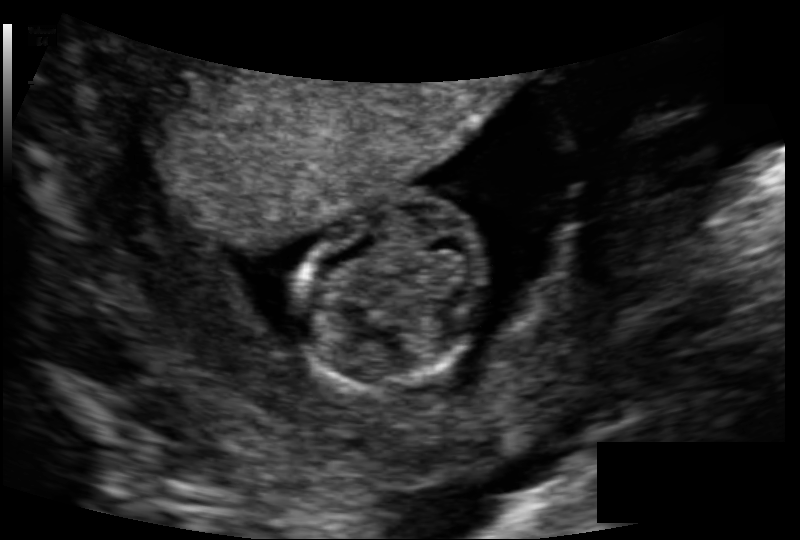
Estimate the fetal head circumference from this 2D ultrasound.

Head circumference: 75.8 mm (image width 94.2 mm).